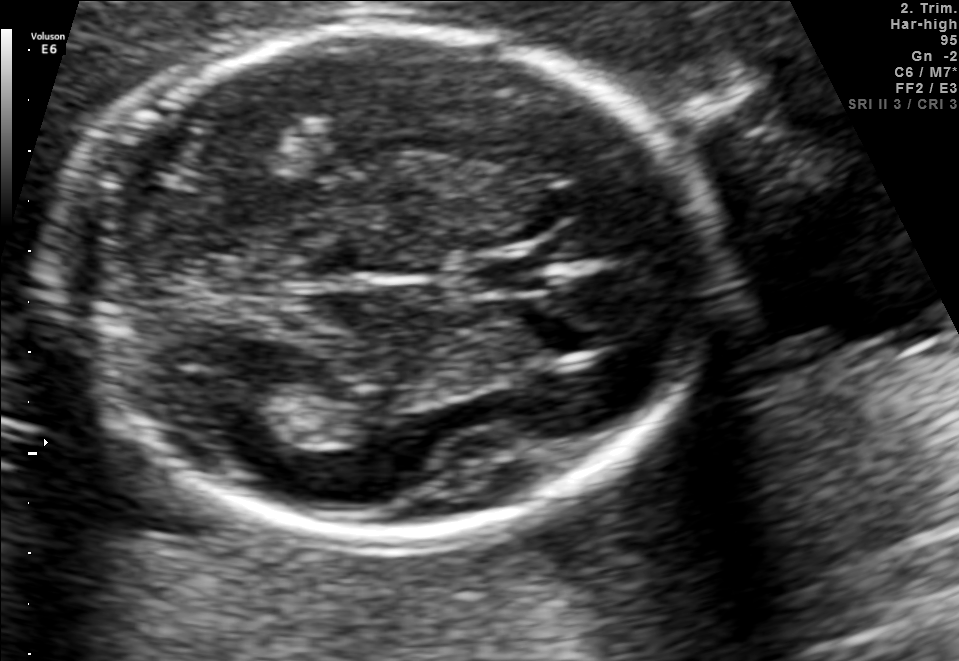
In this fetal brain, trans-thalamic plane, give the bounding box of the fetal head.

[59,23,708,540]